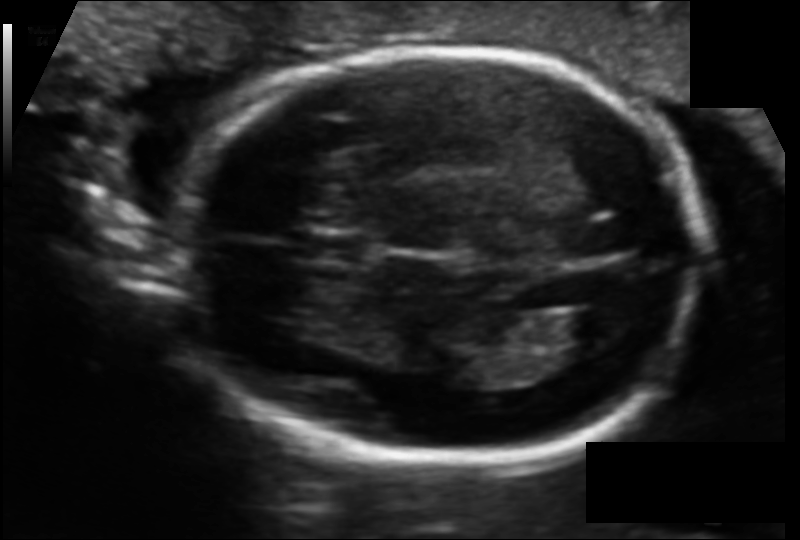
Estimate the fetal head circumference from this 2D ultrasound.

Head circumference: 166.9 mm (image width 86.3 mm).